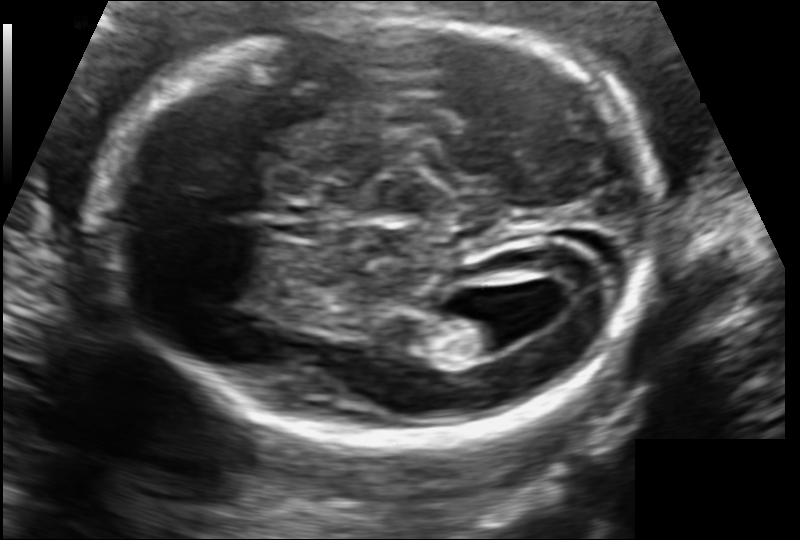
Fetal head ultrasound. Image width: 87.0 mm. Give [x1,y1,x2,y2] bounding boxes for each visible structure among: fetal head, CSP, LV.

Head: [111,20,659,440]
Lateral ventricle: [434,295,533,369]